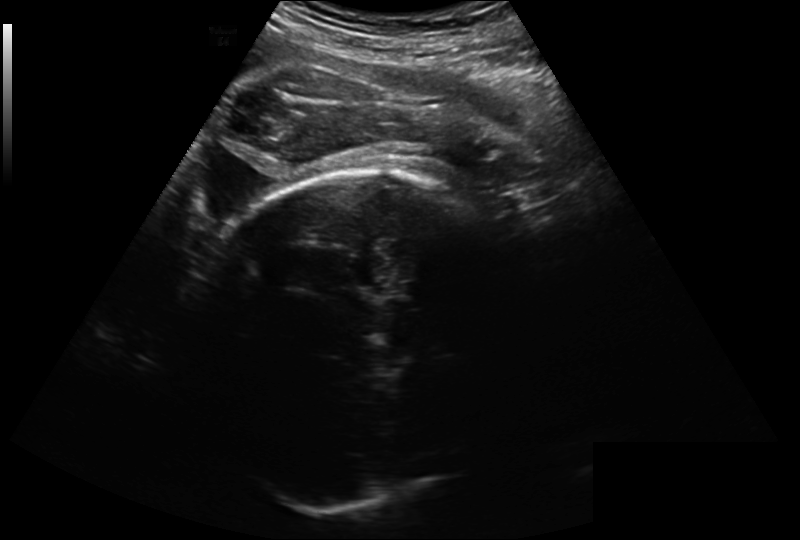
Estimate the fetal head circumference from this 2D ultrasound. Image width: 208.2 mm.

Head circumference: 293.2 mm.